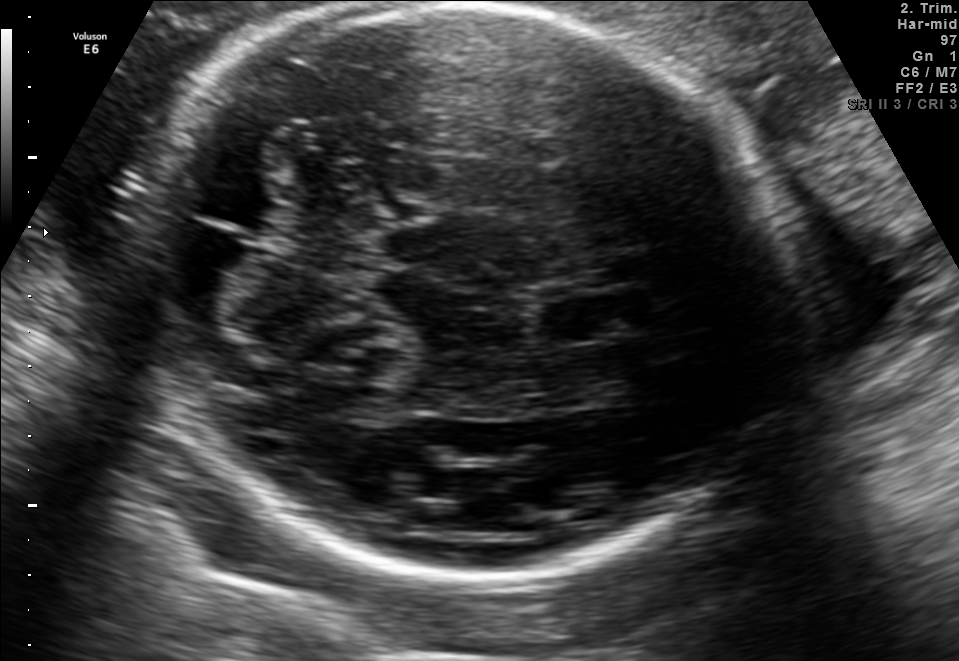
Fetal brain, trans-cerebellum plane. Give [x1,y1,x2,y2] bounding boxes for each visible structure among: fetal head, CSP, LV.

Head: [136,3,777,576]
CSP: [535,290,645,347]